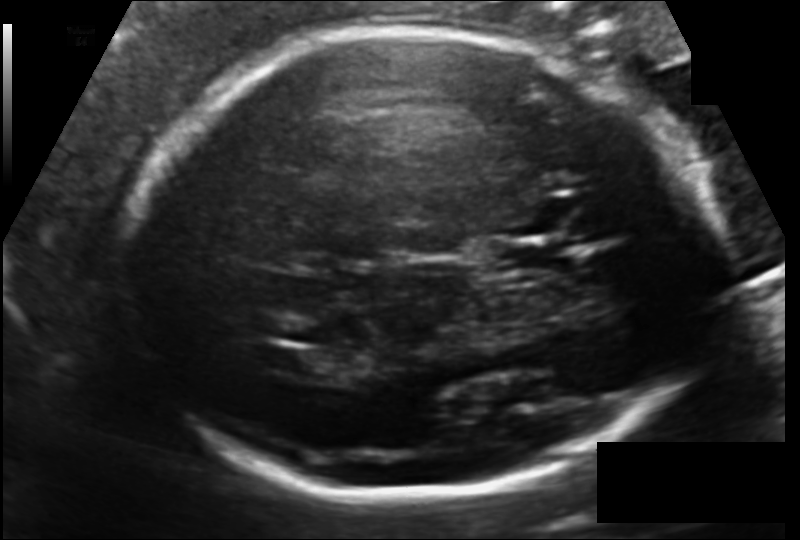
From this fetal ultrasound, estimate the head circumference (image width 106.4 mm).

Head circumference: 224.8 mm.